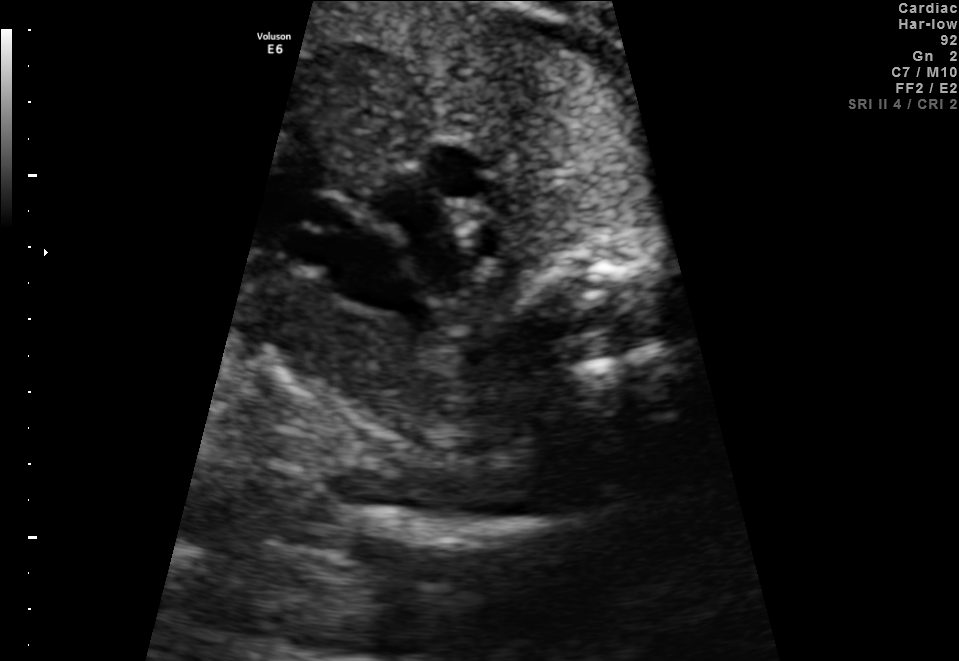
Identify the standard plane in this ultrasound image: fetal abdomen, fetal brain, fetal femur, fetal thorax, maternal cervix, or other. If it's fetal brain and one of the three standard brain planes (trans-thalamic, trans-cerebellum, trans-ventricular), name which.

Other